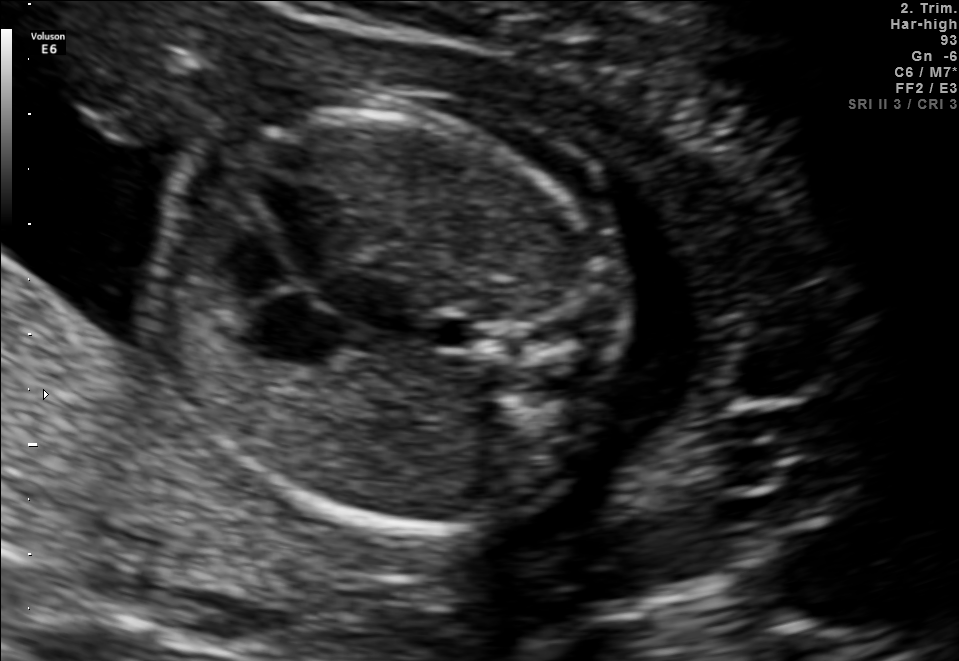
Identify the standard plane in this ultrasound image: fetal abdomen, fetal brain, fetal femur, fetal thorax, maternal cervix, or other. If it's fetal brain and one of the three standard brain planes (trans-thalamic, trans-cerebellum, trans-ventricular), name which.

Fetal thorax